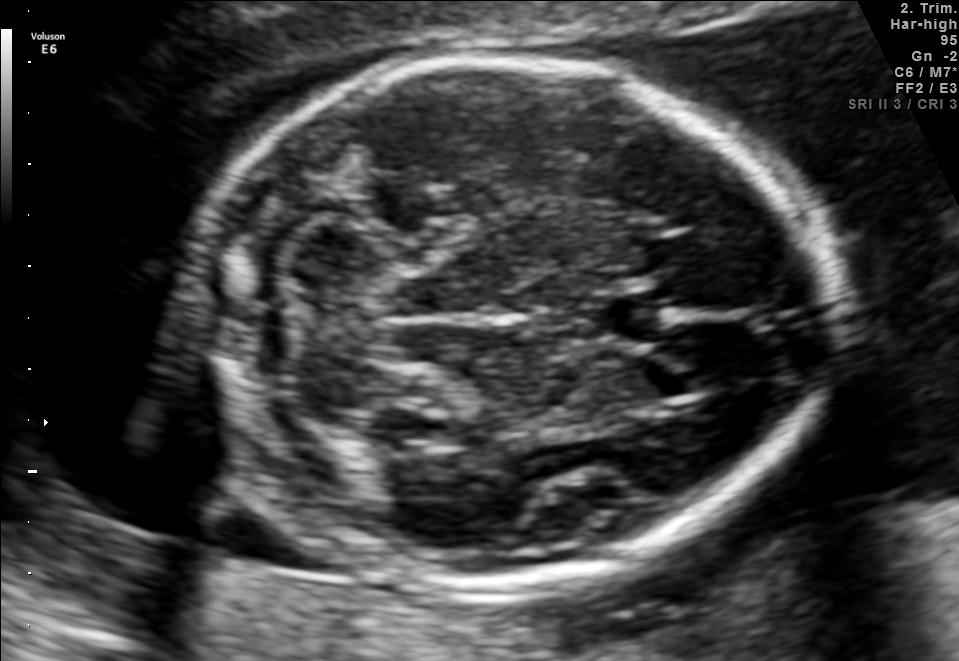
Fetal brain, trans-cerebellum plane. Locate the fetal head and, if visible, the cavum septum pellucidum (CSP) and lateral ventricle (LV). Give bounding boxes as [x1,y1,x2,y2].

Head: [180,60,829,589]
CSP: [586,281,674,353]